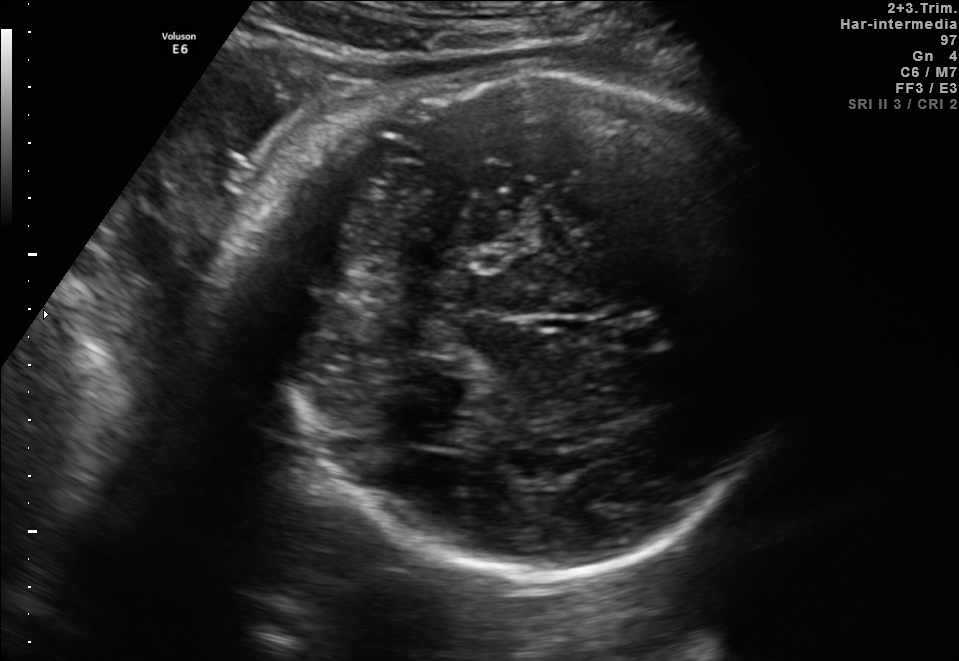
Fetal brain, trans-cerebellum plane. Where is the cavum septum pellucidum?

CSP bounding box: [602,313,667,356]